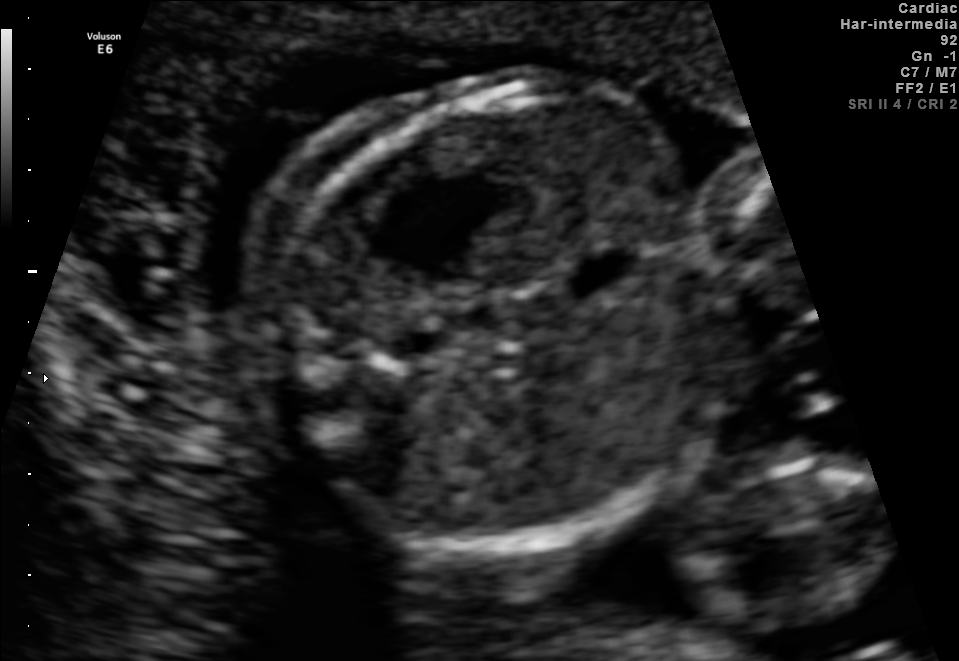
Classify this ultrasound image as one of these — fetal abdomen, fetal brain, fetal femur, fetal thorax, maternal cervix, or other. If it's fetal brain and one of the three standard brain planes (trans-thalamic, trans-cerebellum, trans-ventricular), name which.

Fetal abdomen